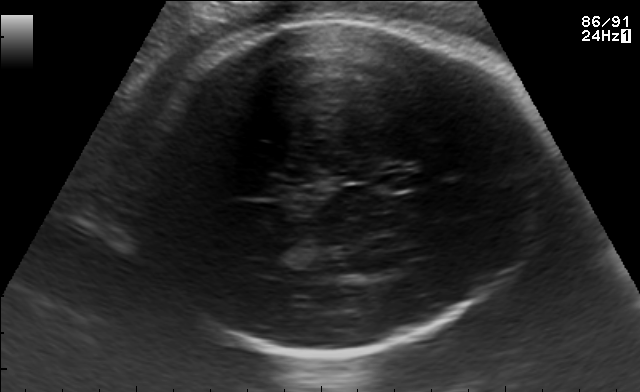
Fetal brain, trans-thalamic plane. Give [x1,y1,x2,y2] bounding boxes for each visible structure among: fetal head, CSP, LV.

Head: [118,21,545,353]
CSP: [380,167,426,194]